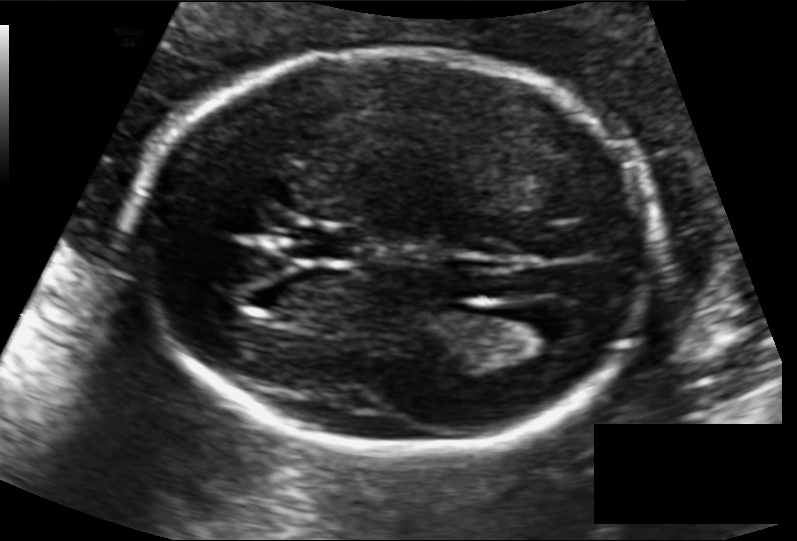
Fetal head ultrasound. Image width: 94.0 mm. Give [x1,y1,x2,y2] bounding boxes for each visible structure among: fetal head, CSP, LV.

Head: [124,49,653,458]
CSP: [289,226,356,260]
Lateral ventricle: [489,294,584,367]